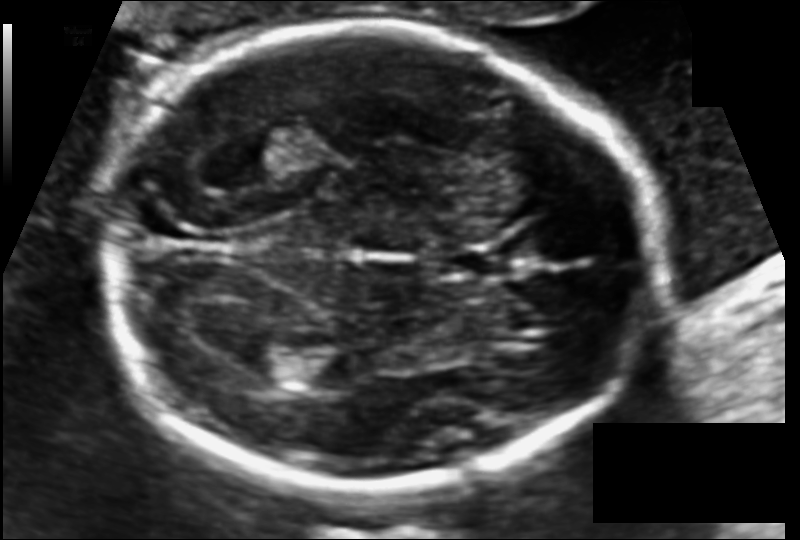
Fetal head ultrasound. Image width: 87.7 mm. Where is the fetal head?

Head bounding box: [104,25,652,490]